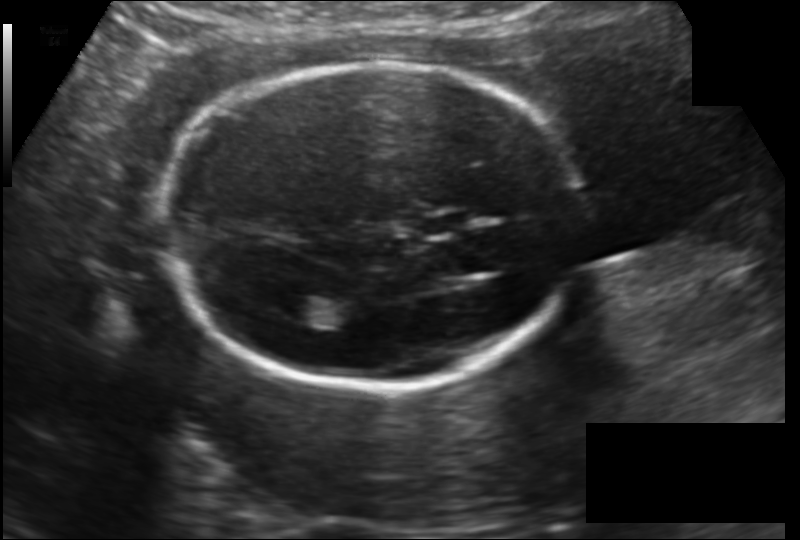
From this fetal ultrasound, estimate the head circumference (image width 118.1 mm).

Head circumference: 178.8 mm.